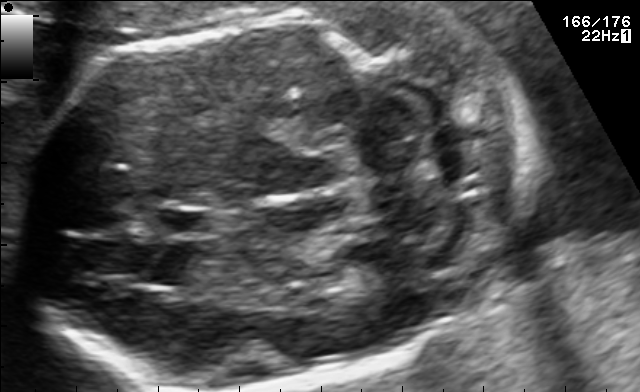
Fetal brain, trans-cerebellum plane. Where is the cavum septum pellucidum?

CSP bounding box: [152,207,220,237]